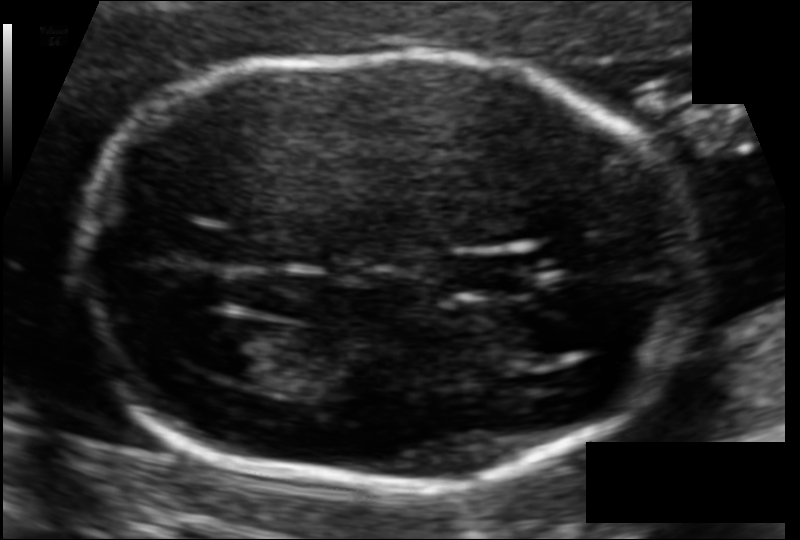
In this fetal head ultrasound, give bounding boxes for the head outline, cavum septum pellucidum (CSP), and lateral ventricle (LV), where visible. Image width: 73.9 mm.

Head: [81,56,701,486]
CSP: [447,254,529,292]
Lateral ventricle: [197,311,296,388]